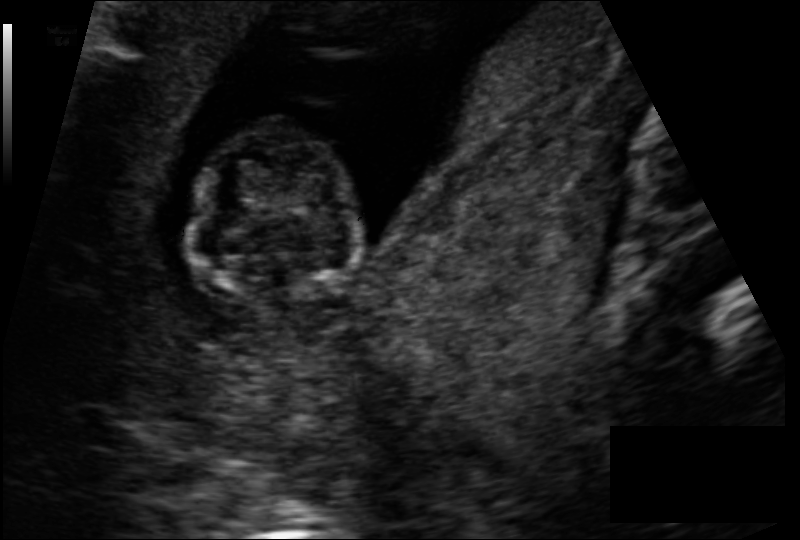
Fetal head ultrasound. Image width: 90.4 mm. Give [x1,y1,x2,y2] bounding boxes for each visible structure among: fetal head, CSP, LV.

Head: [194,123,360,305]